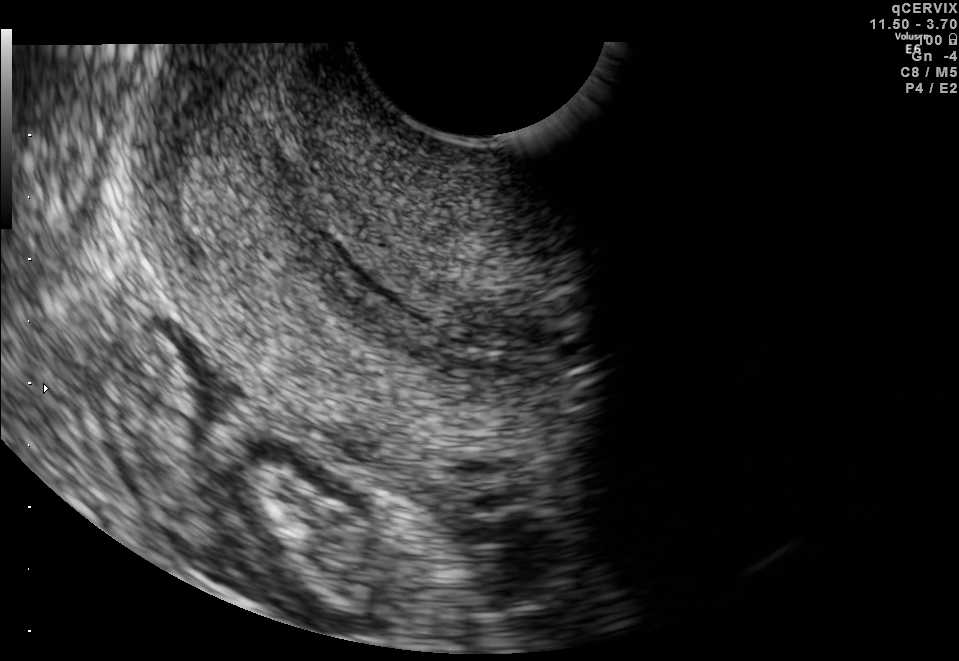
This is a 2D ultrasound frame. Does it show fetal abdomen, fetal brain, fetal femur, fetal thorax, maternal cervix, or other? If it's fetal brain and one of the three standard brain planes (trans-thalamic, trans-cerebellum, trans-ventricular), name which.

Maternal cervix